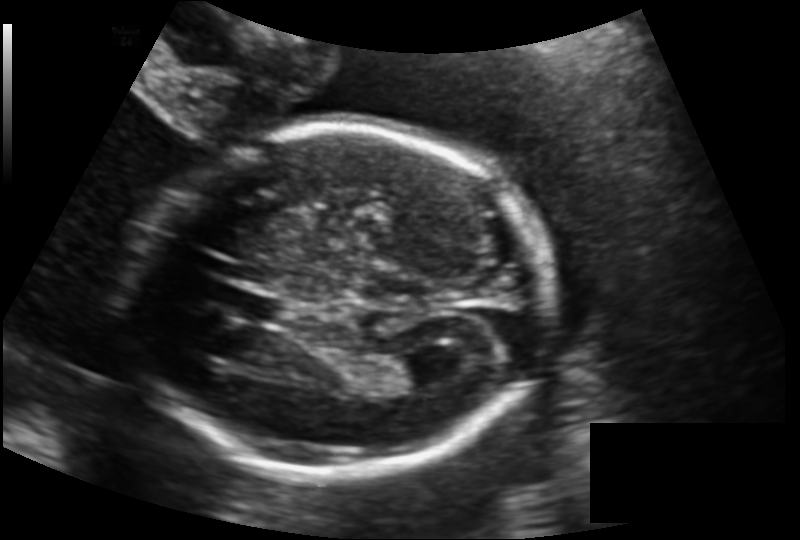
Fetal head ultrasound. Image width: 117.2 mm. Where is the fetal head?

Head bounding box: [134,125,547,474]